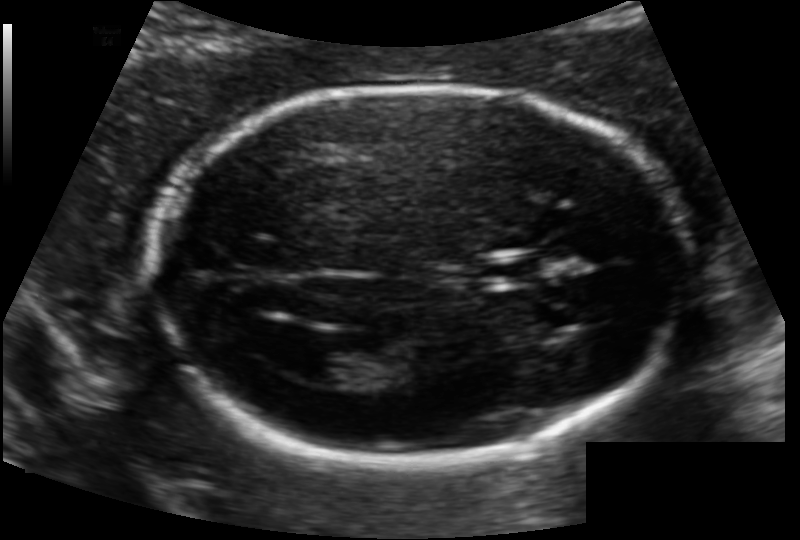
Estimate the fetal head circumference from this 2D ultrasound. Image width: 94.1 mm.

Head circumference: 173.7 mm.